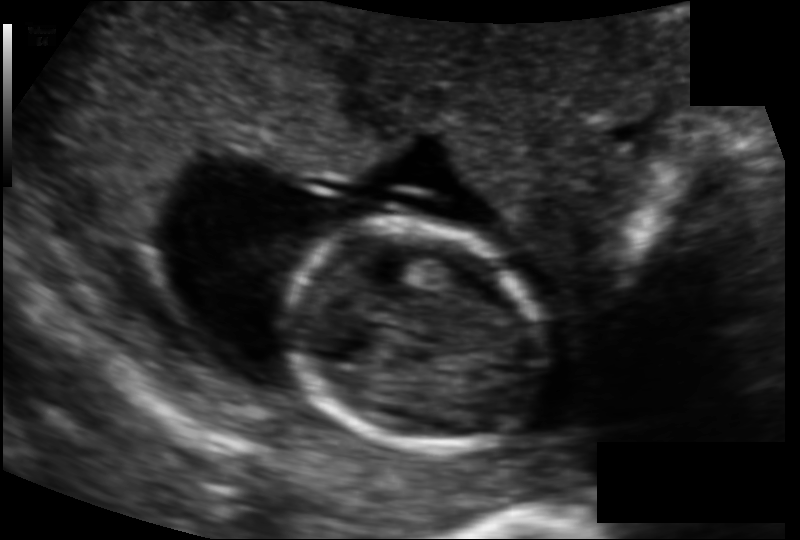
What is the fetal head circumference? Image width is 91.0 mm.

90.8 mm